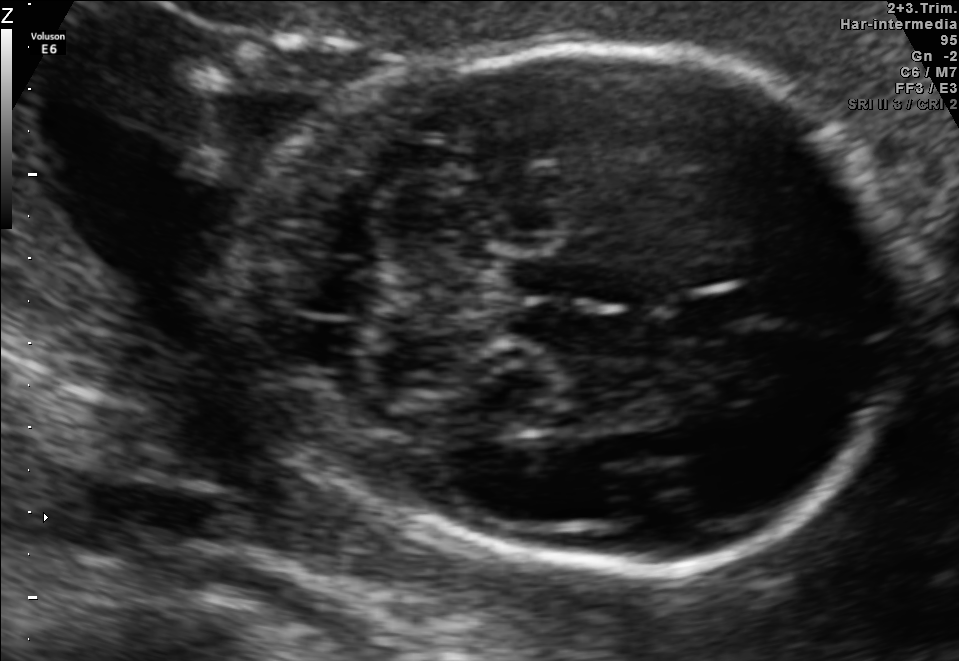
Fetal brain, trans-cerebellum plane. Where is the cavum septum pellucidum?

CSP bounding box: [667,279,763,342]